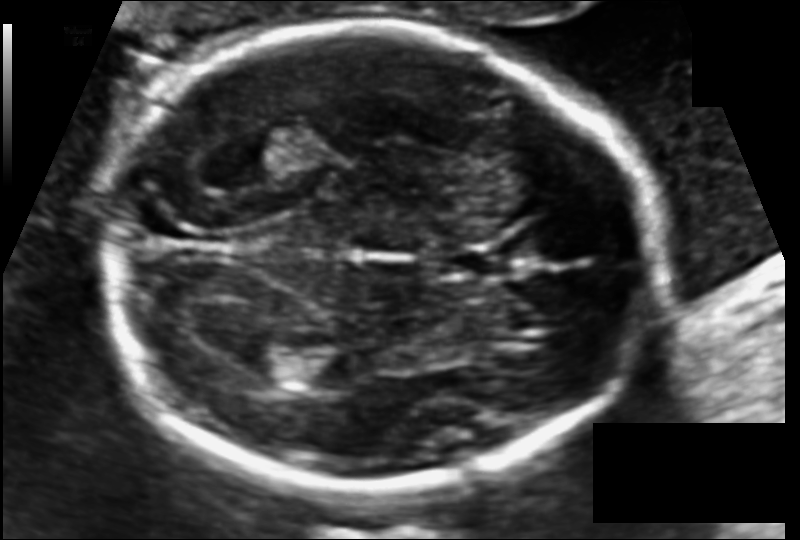
In this fetal head ultrasound, give the bounding box of the lateral ventricle. Image width: 87.7 mm.

[242,348,309,386]